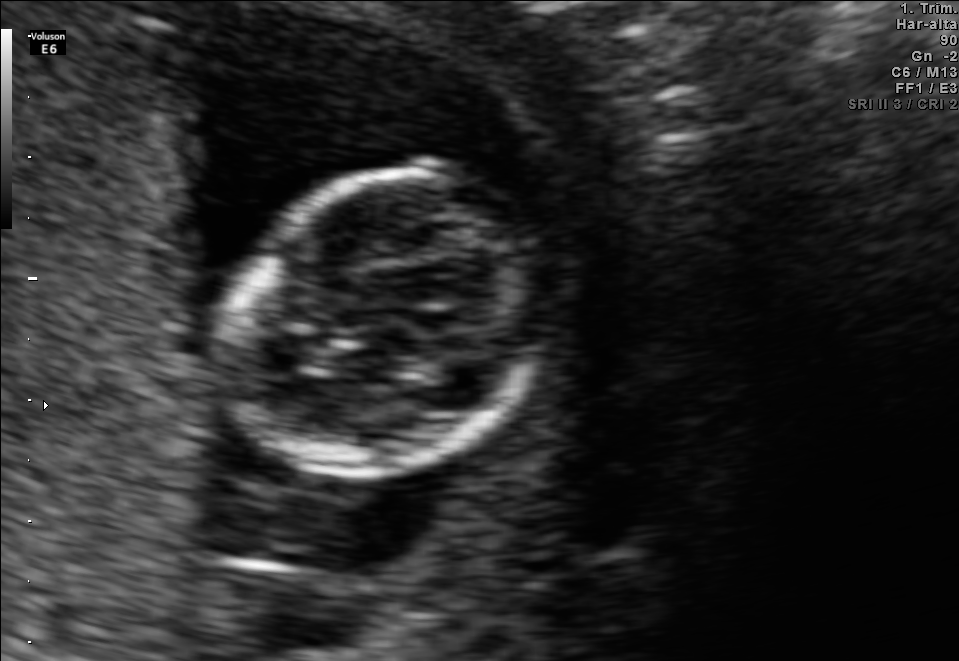
This is a 2D ultrasound frame. Does it show fetal abdomen, fetal brain, fetal femur, fetal thorax, maternal cervix, or other? If it's fetal brain and one of the three standard brain planes (trans-thalamic, trans-cerebellum, trans-ventricular), name which.

Fetal brain